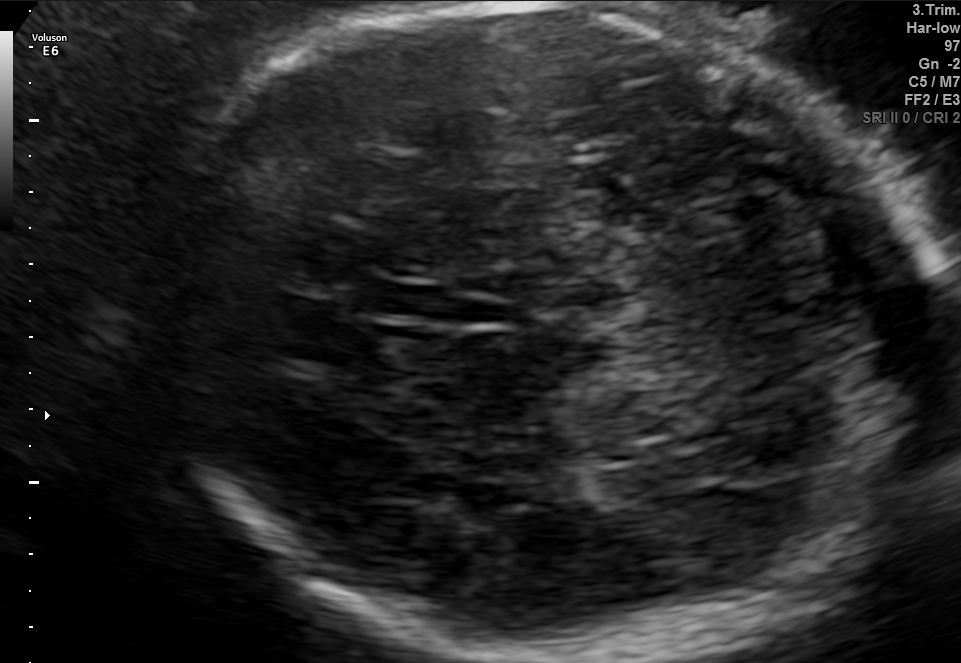
Fetal brain, trans-thalamic plane. Where is the fetal head?

Head bounding box: [147,5,940,656]